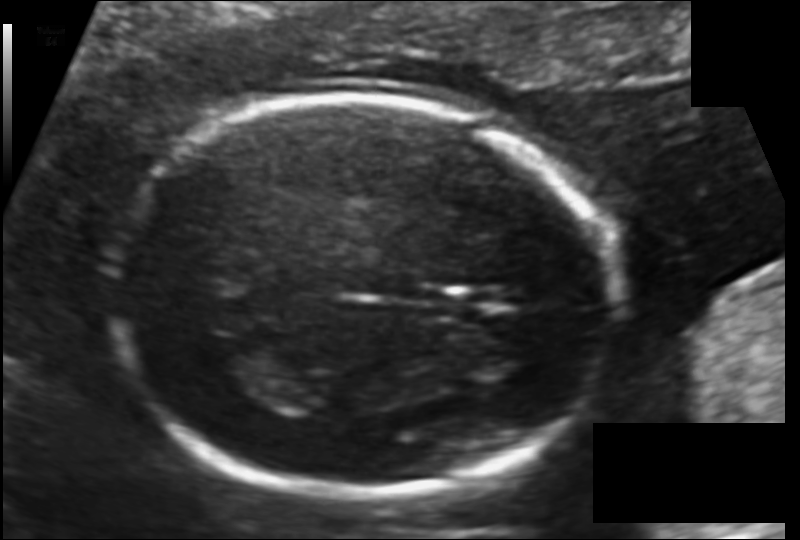
Estimate the fetal head circumference from this 2D ultrasound.

Head circumference: 171.5 mm (image width 92.9 mm).